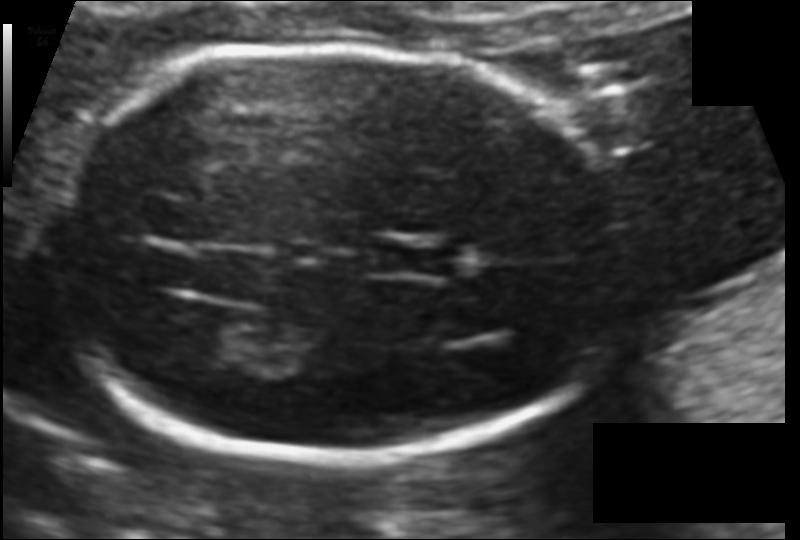
Fetal head ultrasound. Image width: 78.8 mm. Locate the lateral ventricle.

Lateral ventricle: [165,307,254,367]